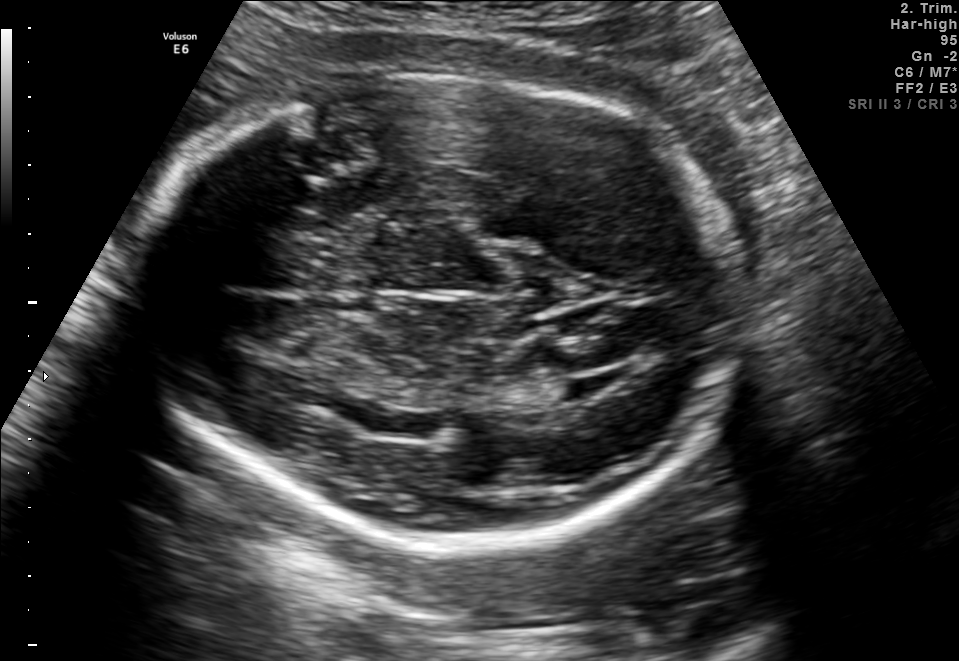
Fetal brain, trans-thalamic plane. Where is the lateral ventricle?

Lateral ventricle bounding box: [533,375,592,407]